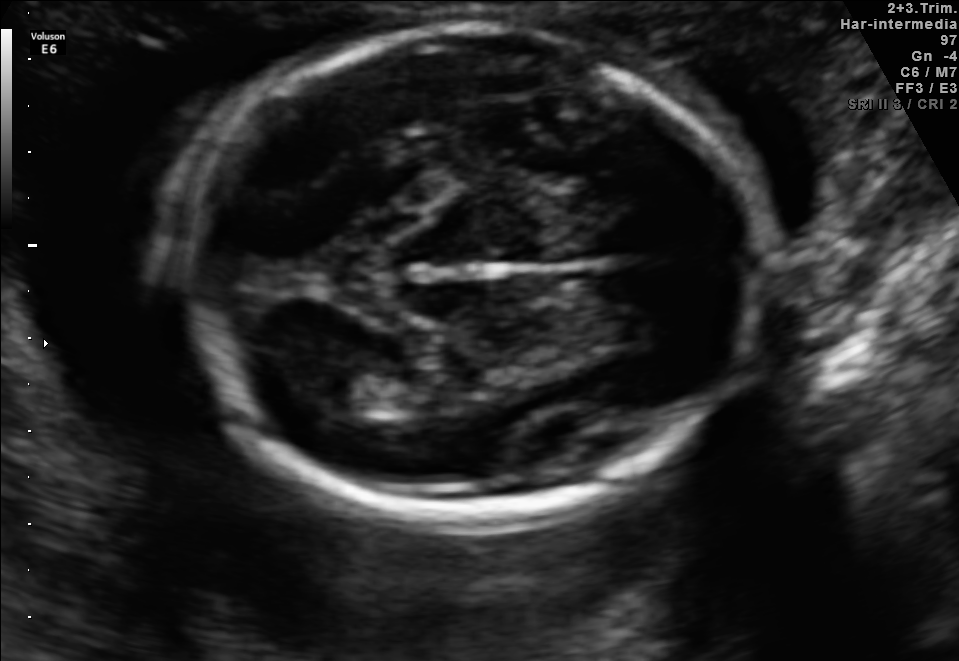
Fetal brain, trans-thalamic plane. Locate the fetal head.

Head: [183,27,768,518]